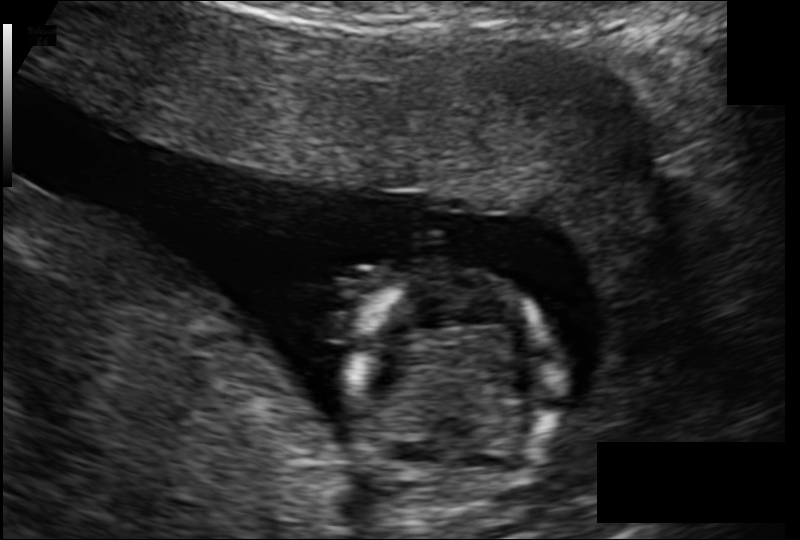
Fetal head ultrasound. Image width: 98.6 mm. Locate the fetal head.

Head: [344,270,560,511]